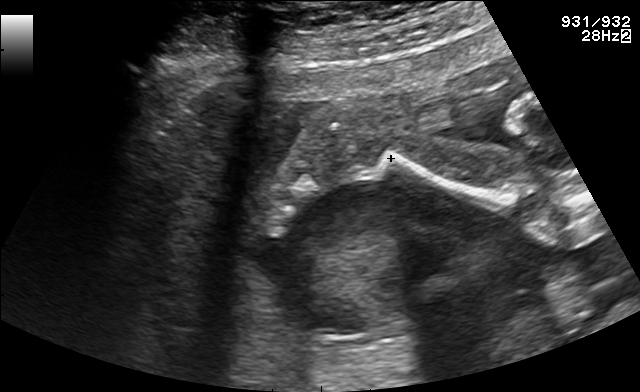
Identify the standard plane in this ultrasound image: fetal abdomen, fetal brain, fetal femur, fetal thorax, maternal cervix, or other. If it's fetal brain and one of the three standard brain planes (trans-thalamic, trans-cerebellum, trans-ventricular), name which.

Other